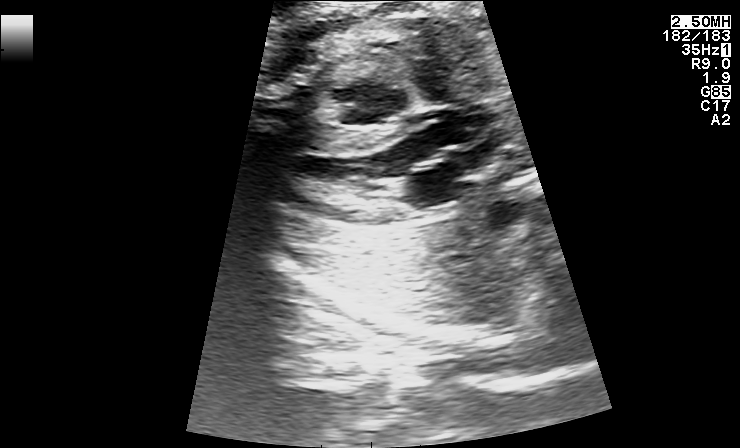
This is a 2D ultrasound frame. Does it show fetal abdomen, fetal brain, fetal femur, fetal thorax, maternal cervix, or other? If it's fetal brain and one of the three standard brain planes (trans-thalamic, trans-cerebellum, trans-ventricular), name which.

Other